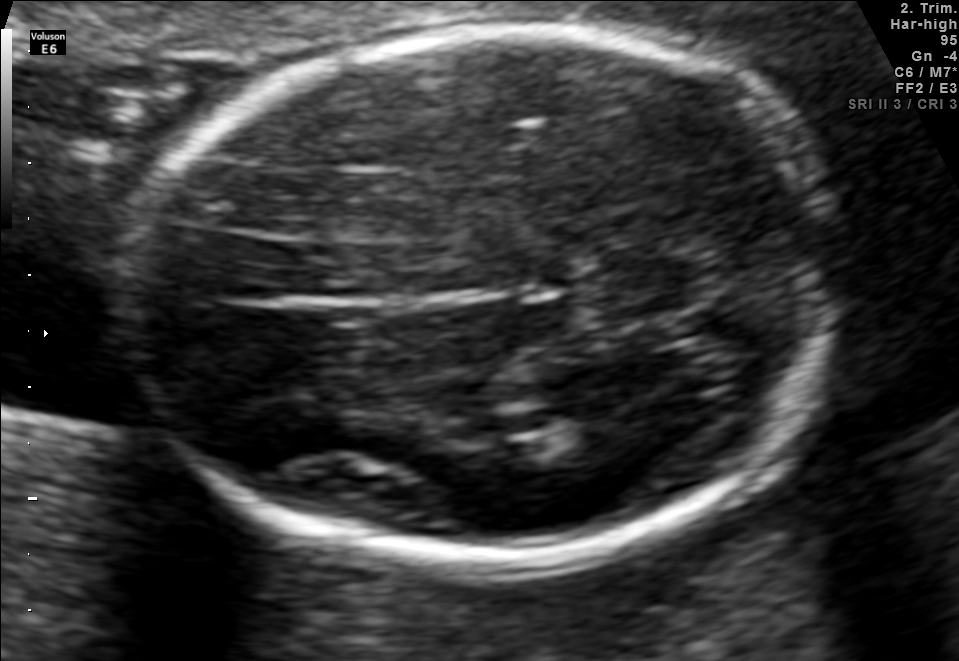
Fetal brain, trans-thalamic plane. Locate the fetal head and, if visible, the cavum septum pellucidum (CSP) and lateral ventricle (LV). Give bounding boxes as [x1,y1,x2,y2].

Head: [127,30,838,577]